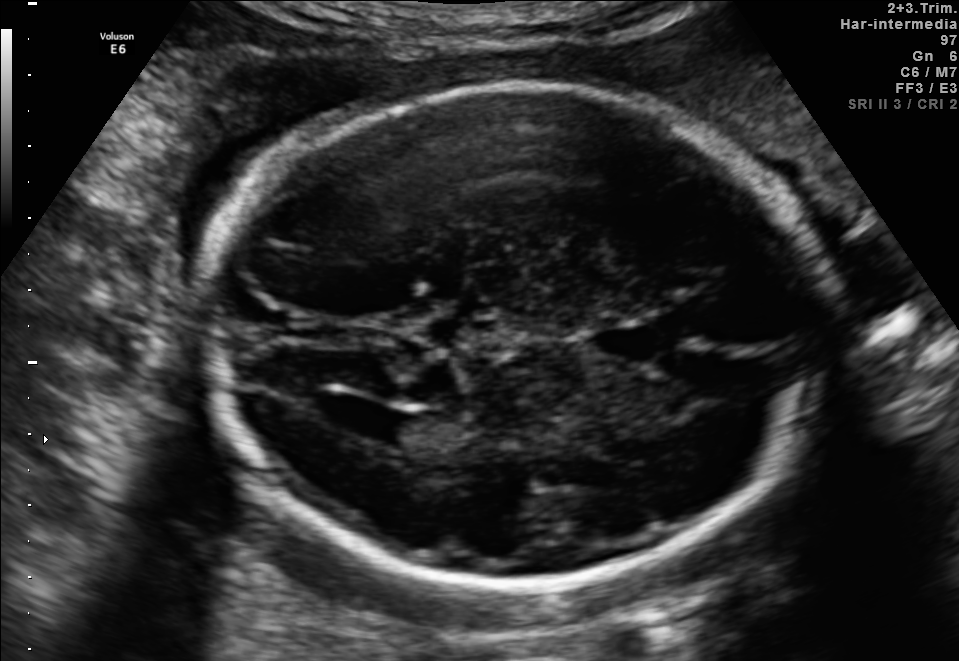
Fetal brain, trans-ventricular plane. Where is the lateral ventricle?

Lateral ventricle bounding box: [329,394,418,451]